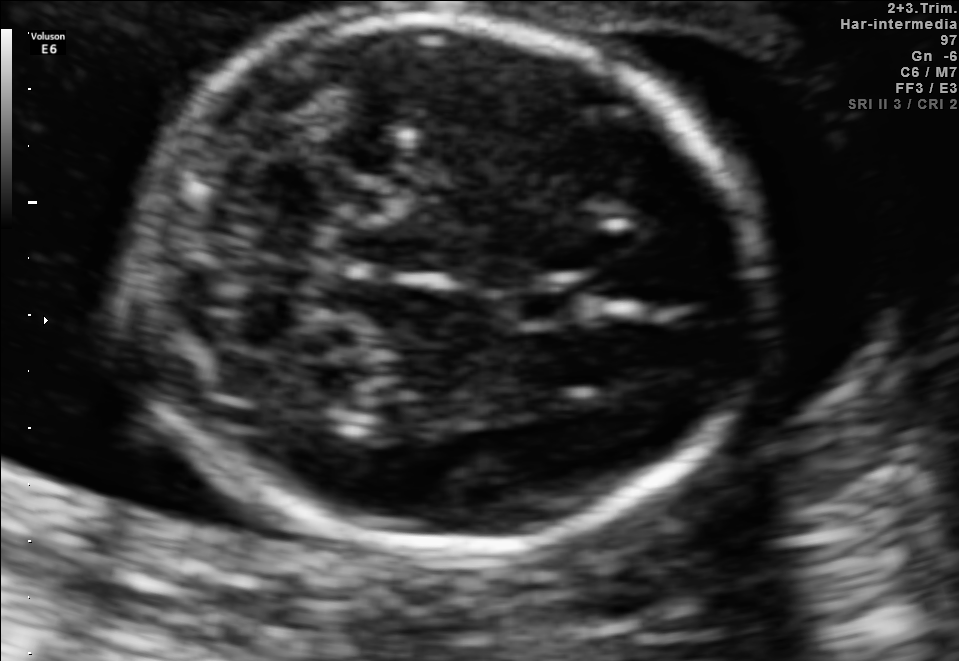
In this fetal brain, trans-cerebellum plane, give the bounding box of the fetal head.

[138,13,757,552]